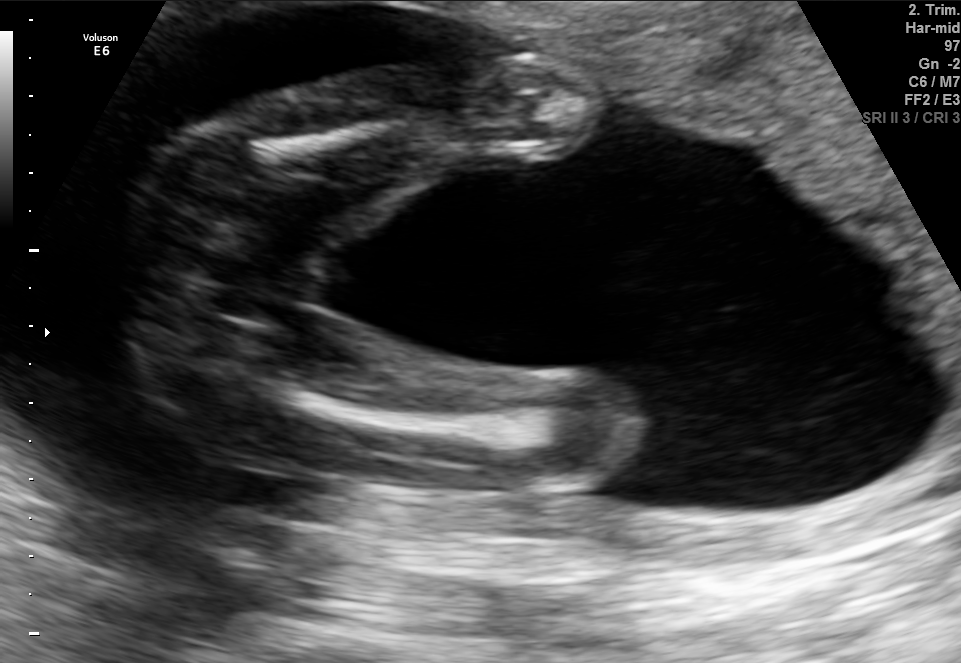
Classify this ultrasound image as one of these — fetal abdomen, fetal brain, fetal femur, fetal thorax, maternal cervix, or other. If it's fetal brain and one of the three standard brain planes (trans-thalamic, trans-cerebellum, trans-ventricular), name which.

Fetal femur